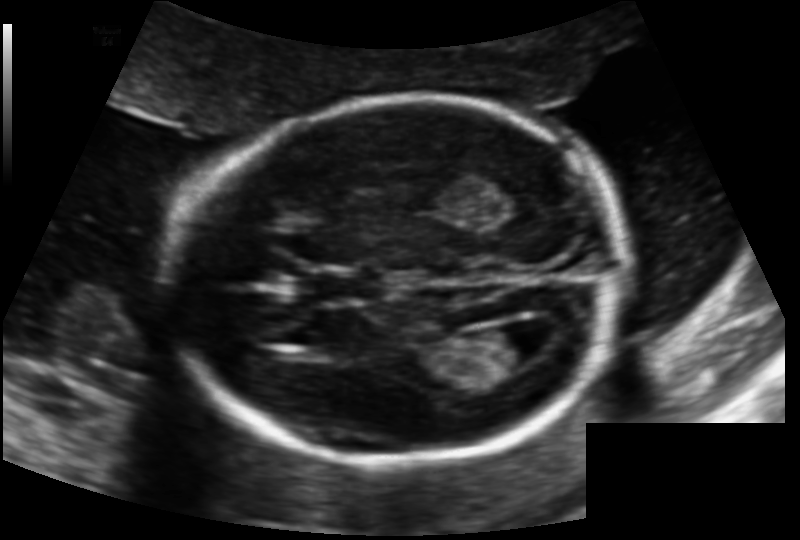
Fetal head ultrasound. Image width: 104.9 mm. Locate the fetal head.

Head: [174,97,624,464]